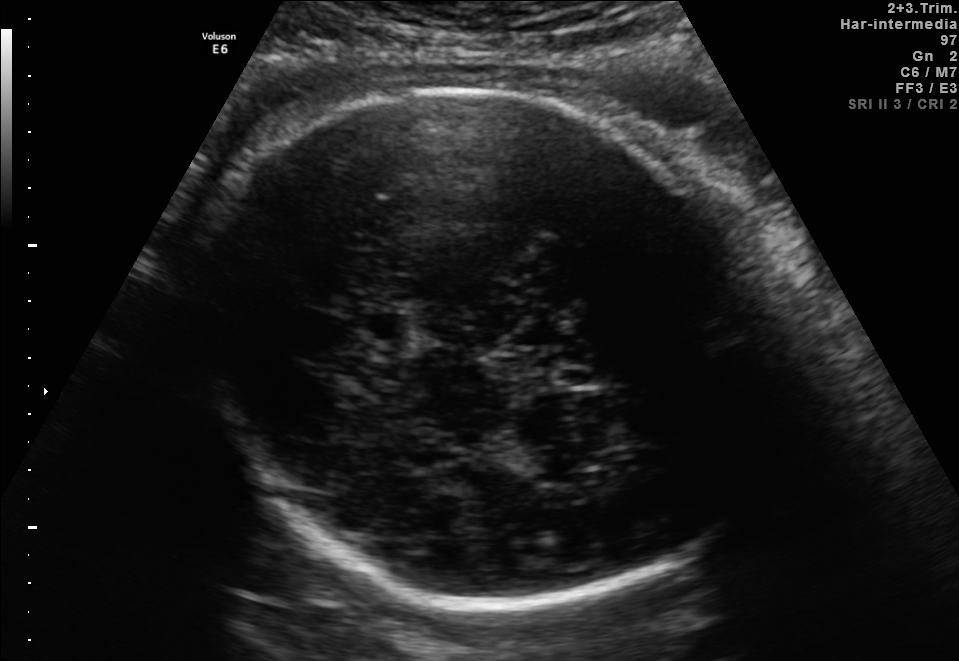
Fetal brain, trans-thalamic plane. Locate the fetal head.

Head: [195,91,766,608]